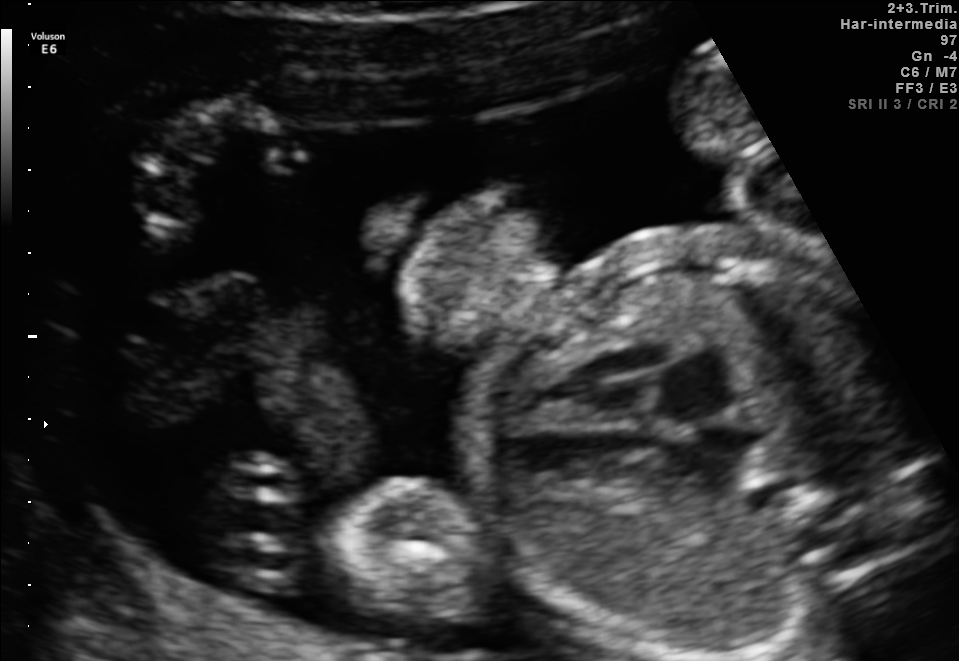
Identify the standard plane in this ultrasound image: fetal abdomen, fetal brain, fetal femur, fetal thorax, maternal cervix, or other. If it's fetal brain and one of the three standard brain planes (trans-thalamic, trans-cerebellum, trans-ventricular), name which.

Other